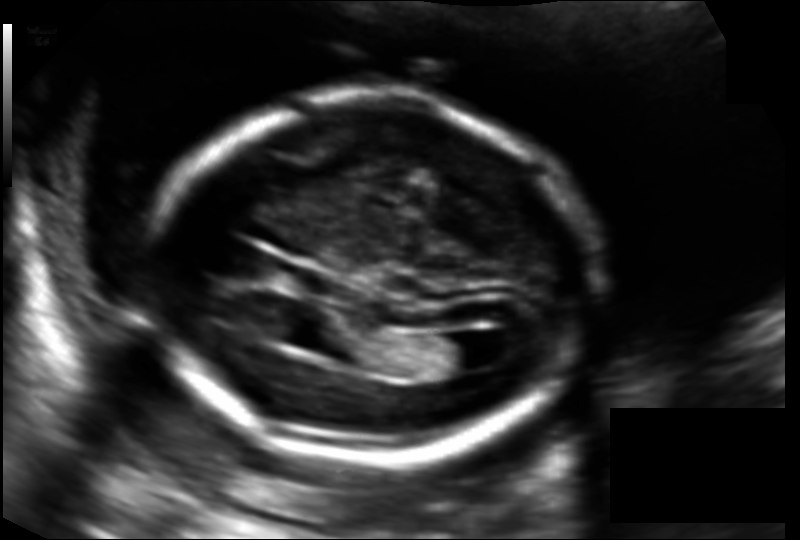
Fetal head ultrasound. Image width: 104.2 mm. Locate the cavum septum pellucidum.

CSP: [277,258,336,300]